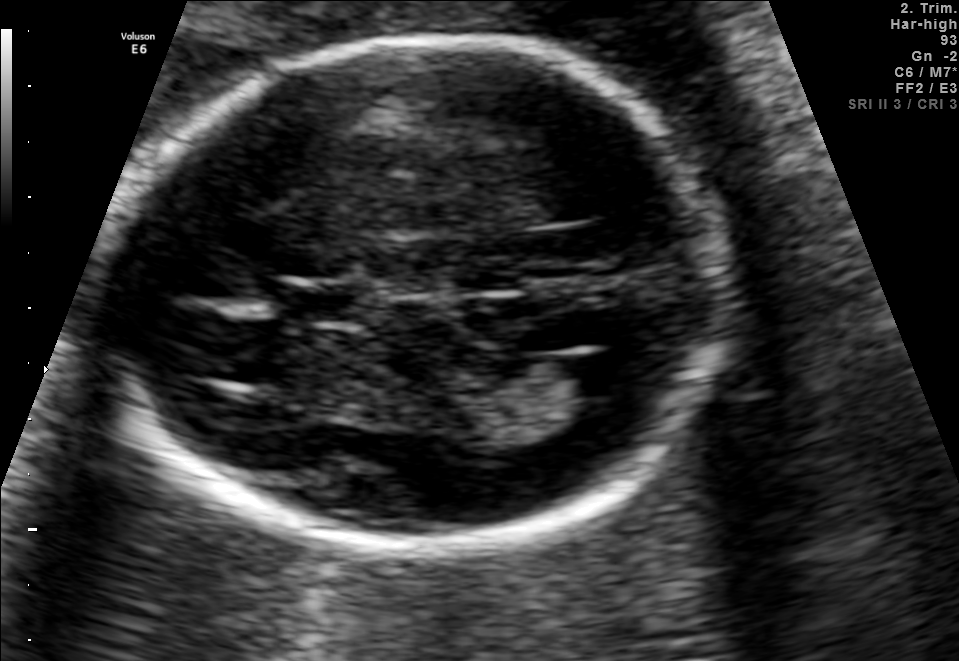
Fetal brain, trans-ventricular plane. Locate the fetal head and, if visible, the cavum septum pellucidum (CSP) and lateral ventricle (LV). Give bounding boxes as [x1,y1,x2,y2].

Head: [100,31,747,562]
CSP: [289,286,370,322]
Lateral ventricle: [539,347,634,404]